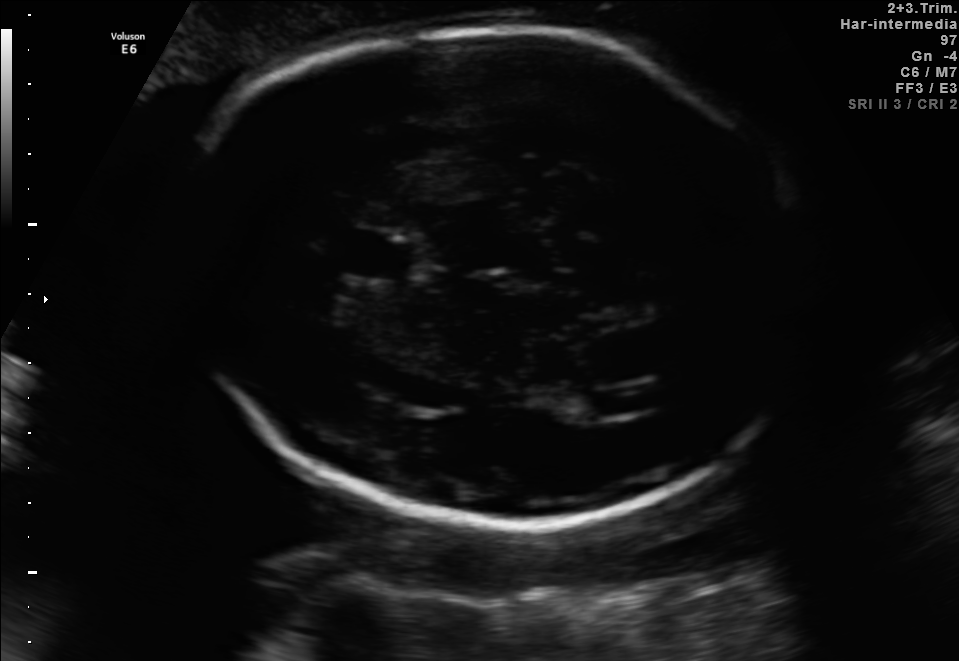
Fetal brain, trans-ventricular plane. Where is the fetal head?

Head bounding box: [160,14,831,533]